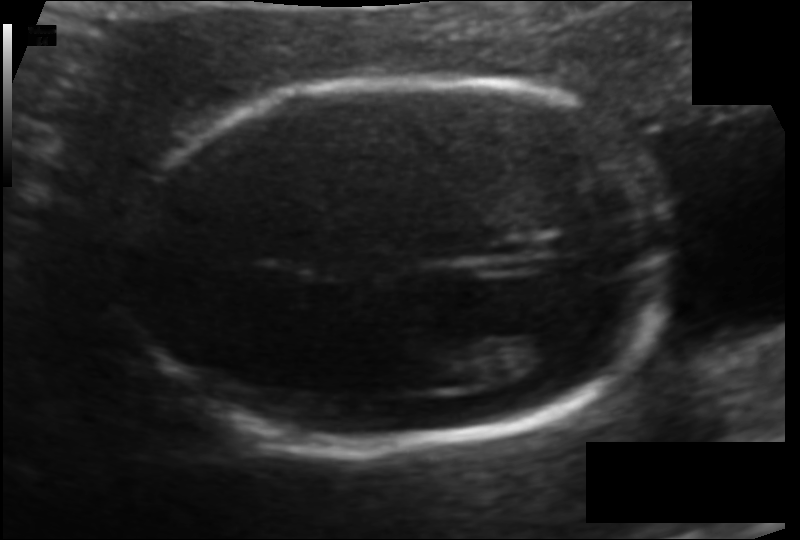
In this fetal head ultrasound, give the bounding box of the fetal head. Image width: 83.8 mm.

[126,73,677,446]